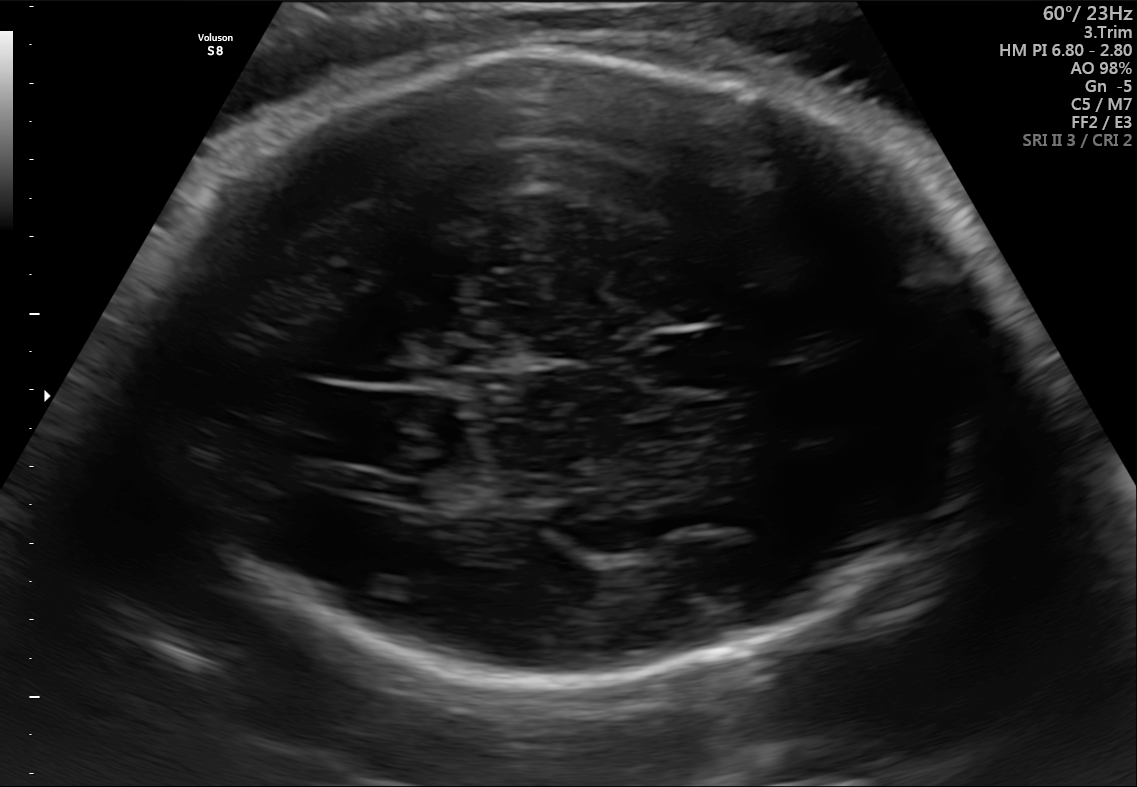
In this fetal brain, trans-thalamic plane, give the bounding box of the fetal head.

[158,51,989,676]